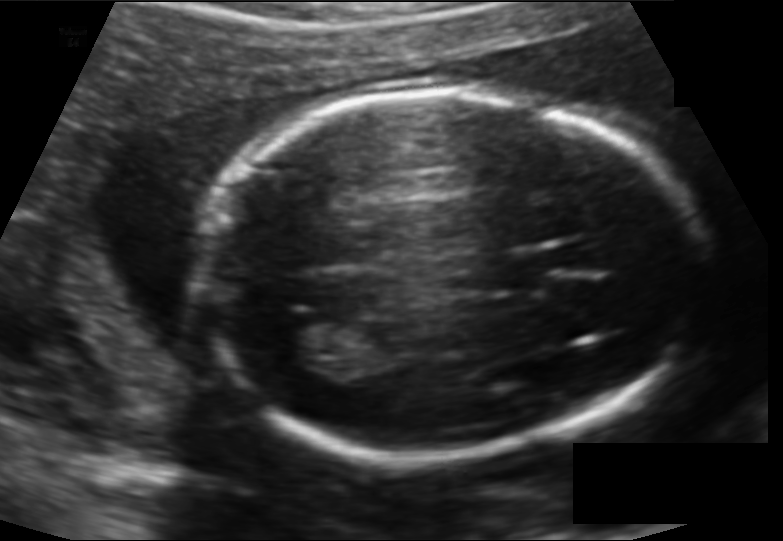
Fetal head ultrasound. Image width: 100.2 mm. Locate the fetal head and, if visible, the cavum septum pellucidum (CSP) and lateral ventricle (LV). Give bounding boxes as [x1,y1,x2,y2].

Head: [191,92,698,455]
CSP: [483,251,545,292]
Lateral ventricle: [264,308,343,370]